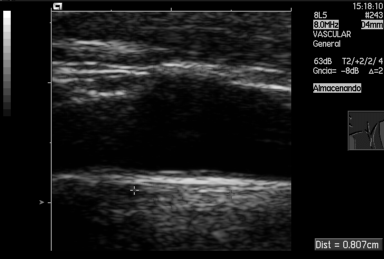
This is a 2D ultrasound frame. Does it show fetal abdomen, fetal brain, fetal femur, fetal thorax, maternal cervix, or other? If it's fetal brain and one of the three standard brain planes (trans-thalamic, trans-cerebellum, trans-ventricular), name which.

Other